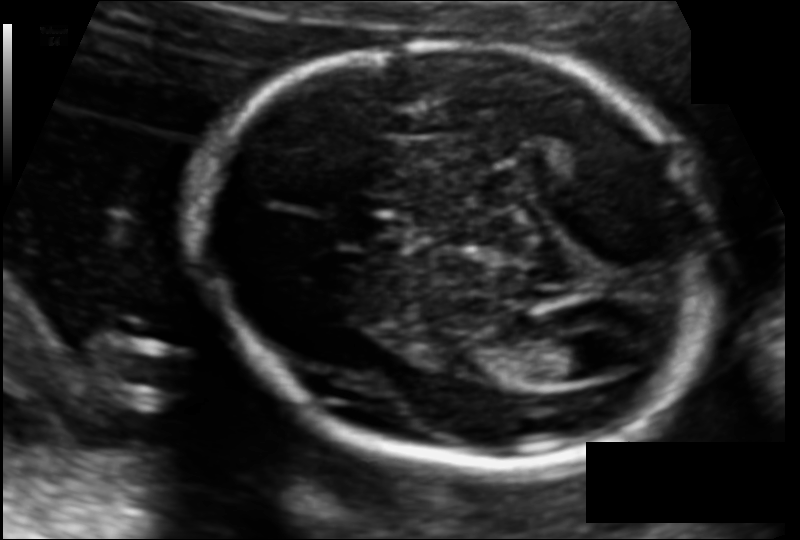
Fetal head ultrasound. Image width: 87.7 mm. Where is the lateral ventricle?

Lateral ventricle bounding box: [525,328,614,386]